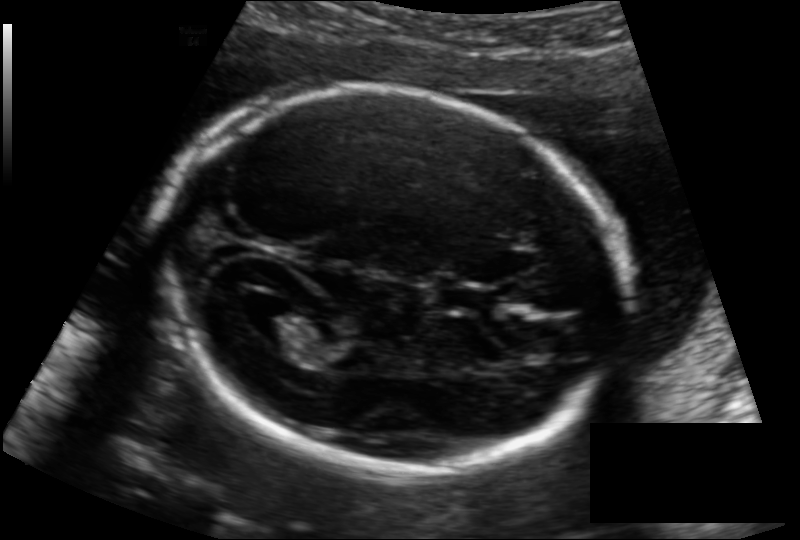
In this fetal head ultrasound, give the bounding box of the lateral ventricle. Image width: 106.5 mm.

[240,288,324,363]